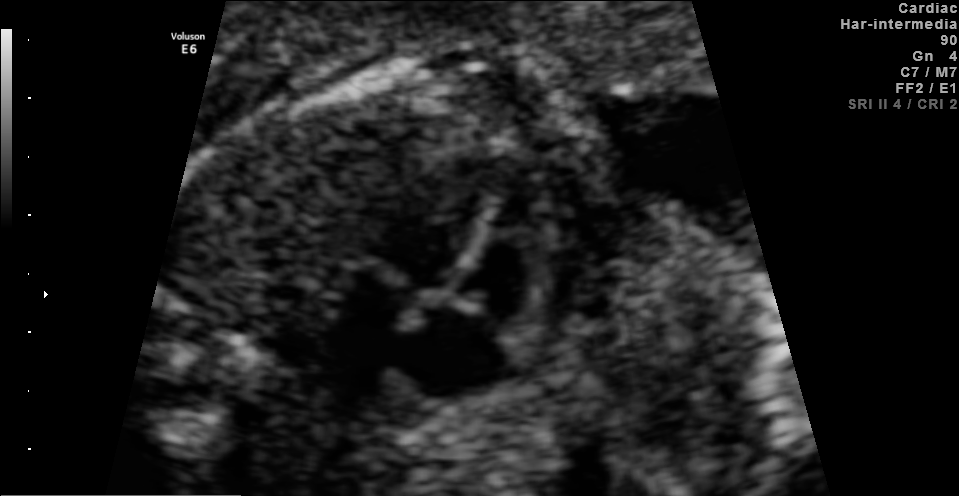
Identify the standard plane in this ultrasound image: fetal abdomen, fetal brain, fetal femur, fetal thorax, maternal cervix, or other. If it's fetal brain and one of the three standard brain planes (trans-thalamic, trans-cerebellum, trans-ventricular), name which.

Fetal thorax